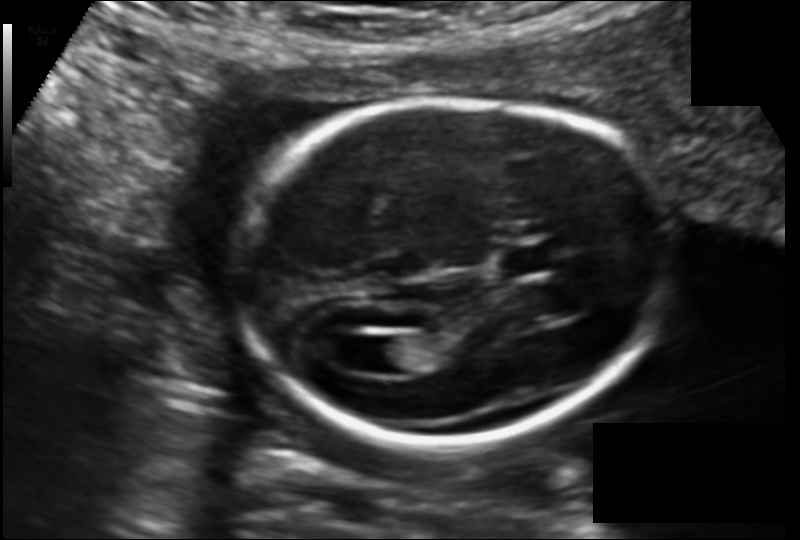
Estimate the fetal head circumference from this 2D ultrasound.

Head circumference: 170.2 mm (image width 107.8 mm).